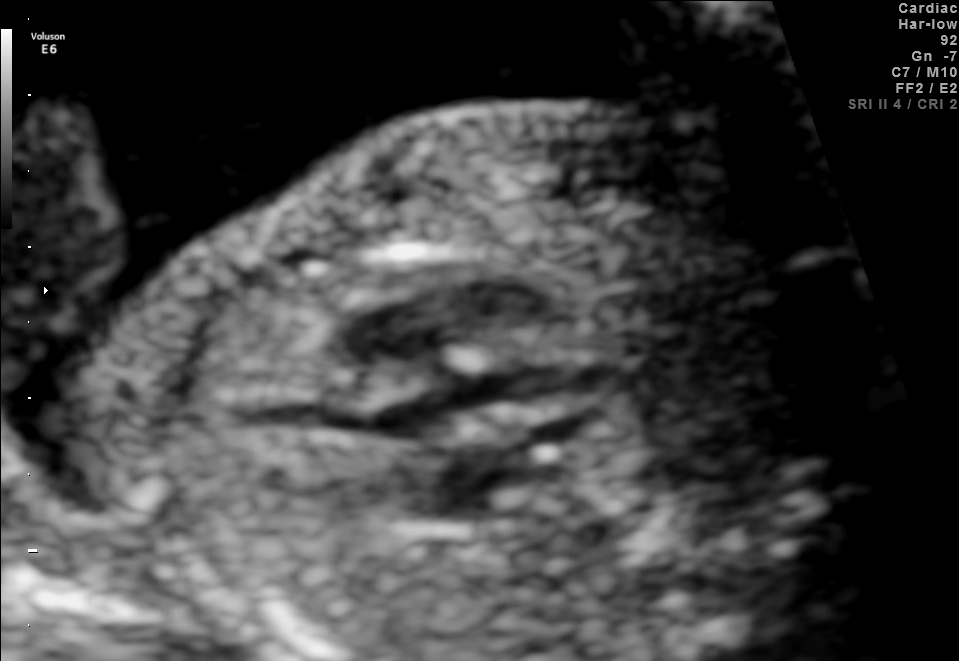
Which standard ultrasound plane is shown: fetal abdomen, fetal brain, fetal femur, fetal thorax, maternal cervix, or other? If it's fetal brain and one of the three standard brain planes (trans-thalamic, trans-cerebellum, trans-ventricular), name which.

Other